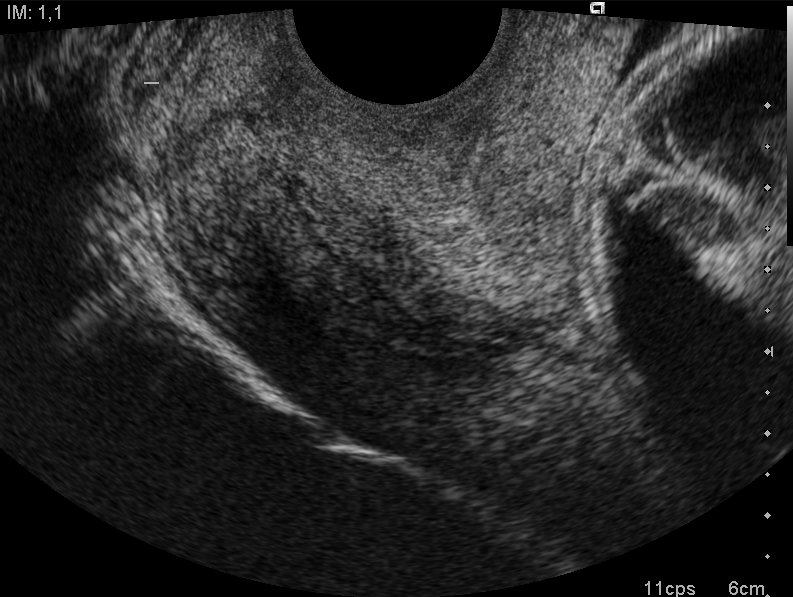
Which standard ultrasound plane is shown: fetal abdomen, fetal brain, fetal femur, fetal thorax, maternal cervix, or other? If it's fetal brain and one of the three standard brain planes (trans-thalamic, trans-cerebellum, trans-ventricular), name which.

Maternal cervix